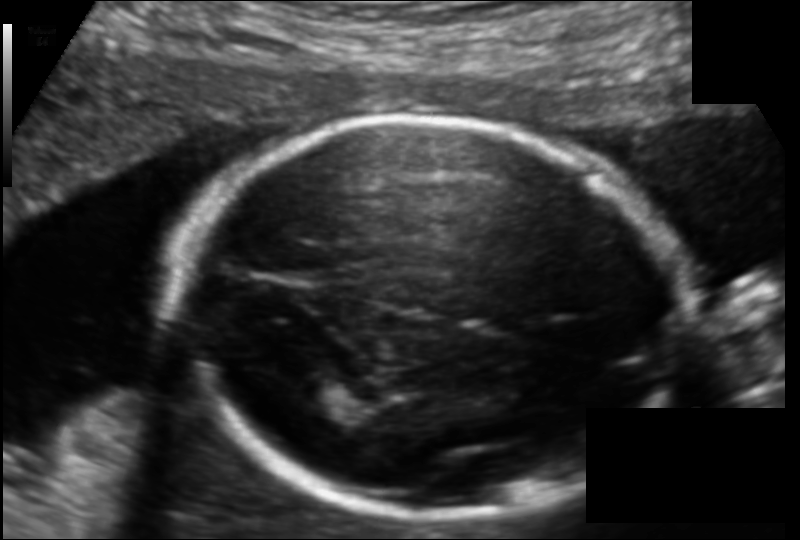
Fetal head ultrasound. Image width: 96.3 mm. Locate the fetal head.

Head: [176,119,686,517]